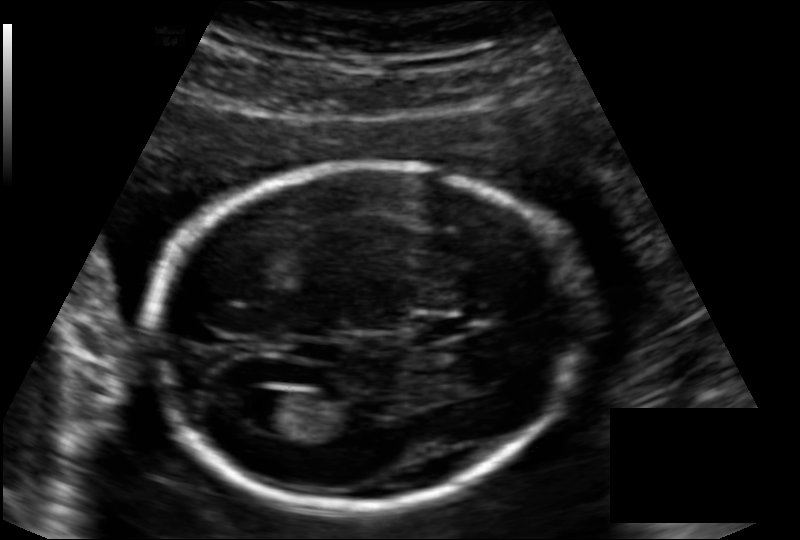
Fetal head ultrasound. Image width: 108.5 mm. Where is the cavum septum pellucidum?

CSP bounding box: [411,313,469,342]